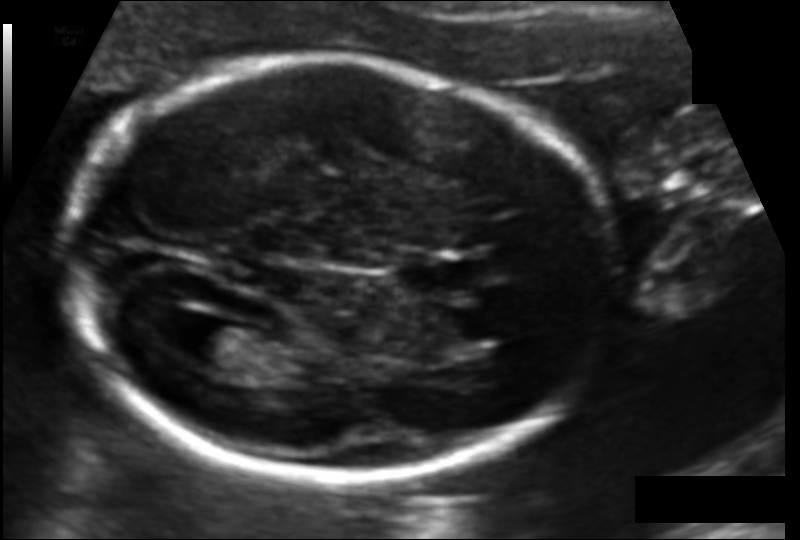
Measure the fetal head circumference shown in this ultrasound image. Image width: 91.0 mm.

Head circumference: 177.8 mm.